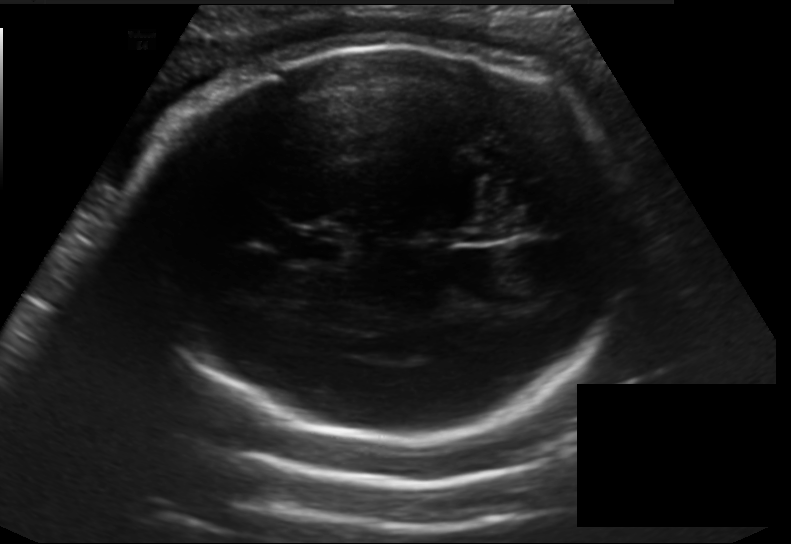
Fetal head ultrasound. Image width: 156.8 mm. Give [x1,y1,x2,y2] bounding boxes for each visible structure among: fetal head, CSP, LV.

Head: [135,41,629,444]
CSP: [285,223,350,269]